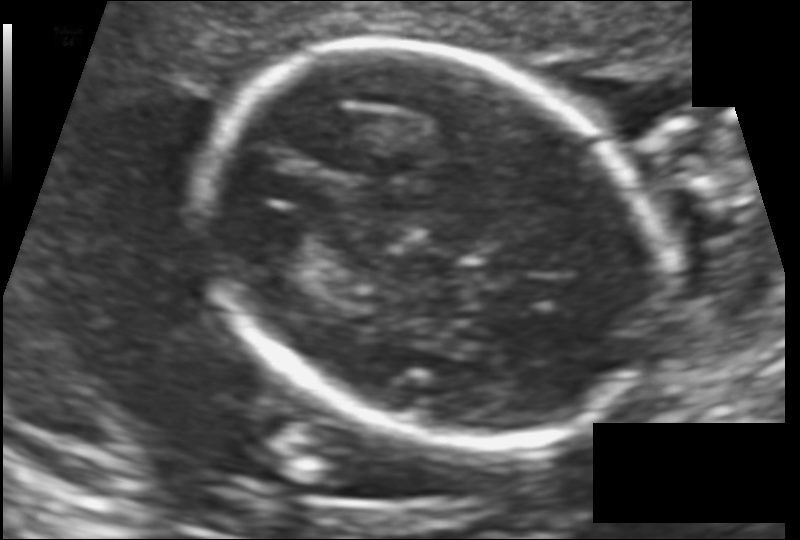
In this fetal head ultrasound, give the bounding box of the fetal head. Image width: 101.0 mm.

[199,46,652,442]